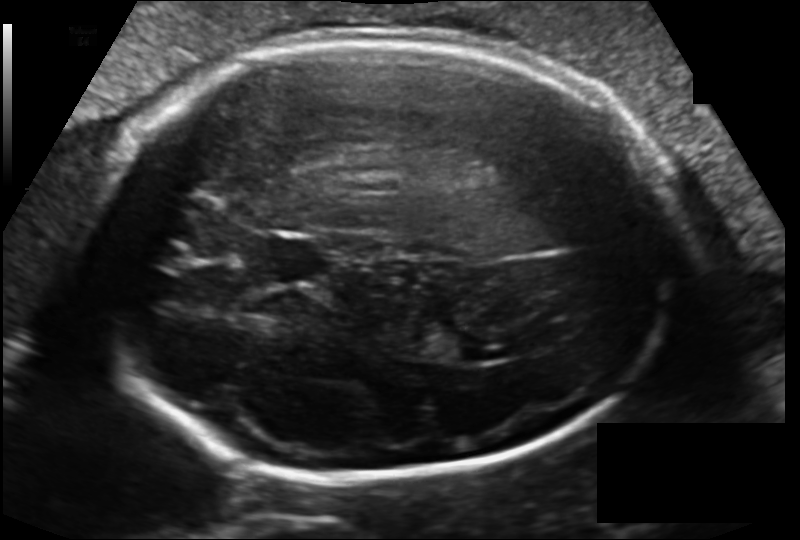
In this fetal head ultrasound, give the bounding box of the fetal head. Image width: 129.6 mm.

[90,36,677,478]